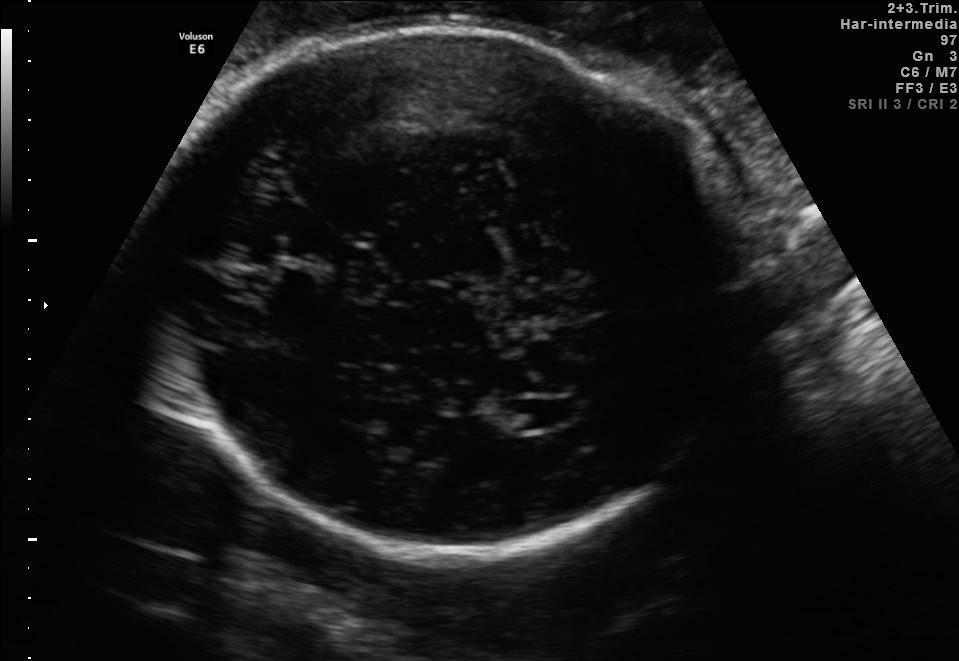
Classify this ultrasound image as one of these — fetal abdomen, fetal brain, fetal femur, fetal thorax, maternal cervix, or other. If it's fetal brain and one of the three standard brain planes (trans-thalamic, trans-cerebellum, trans-ventricular), name which.

Fetal brain (trans-ventricular plane)